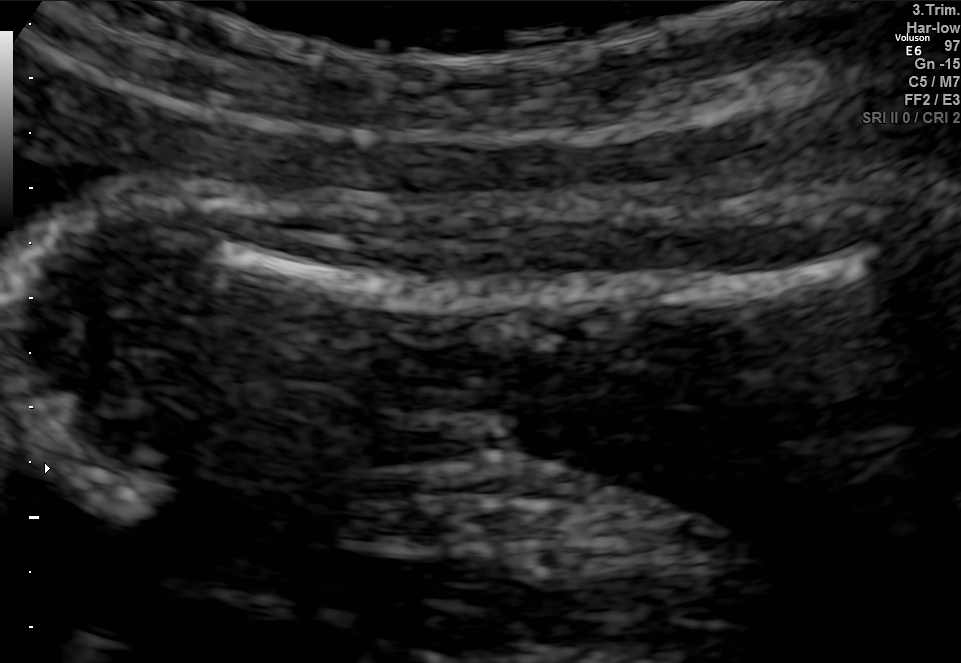
This is a 2D ultrasound frame. Does it show fetal abdomen, fetal brain, fetal femur, fetal thorax, maternal cervix, or other? If it's fetal brain and one of the three standard brain planes (trans-thalamic, trans-cerebellum, trans-ventricular), name which.

Fetal femur